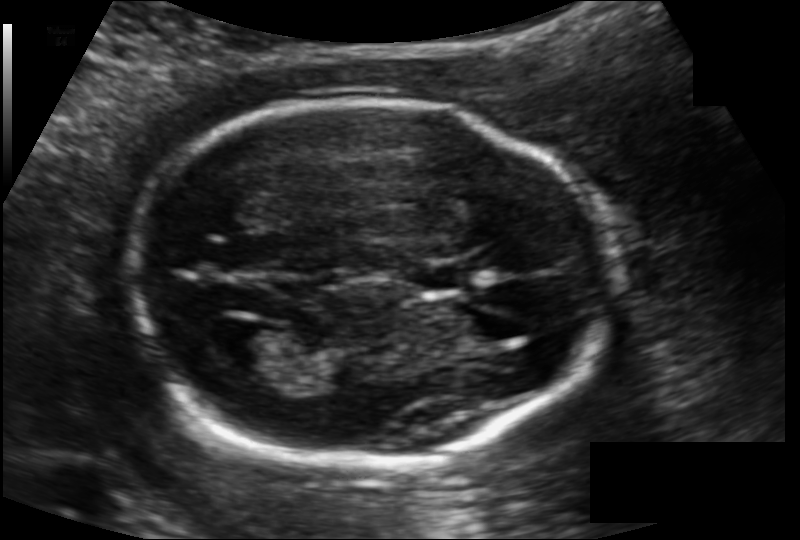
Fetal head ultrasound. Image width: 96.5 mm. Locate the fetal head and, if visible, the cavum septum pellucidum (CSP) and lateral ventricle (LV). Give bounding boxes as [x1,y1,x2,y2].

Head: [127,101,615,463]
CSP: [416,261,468,292]
Lateral ventricle: [211,322,286,378]